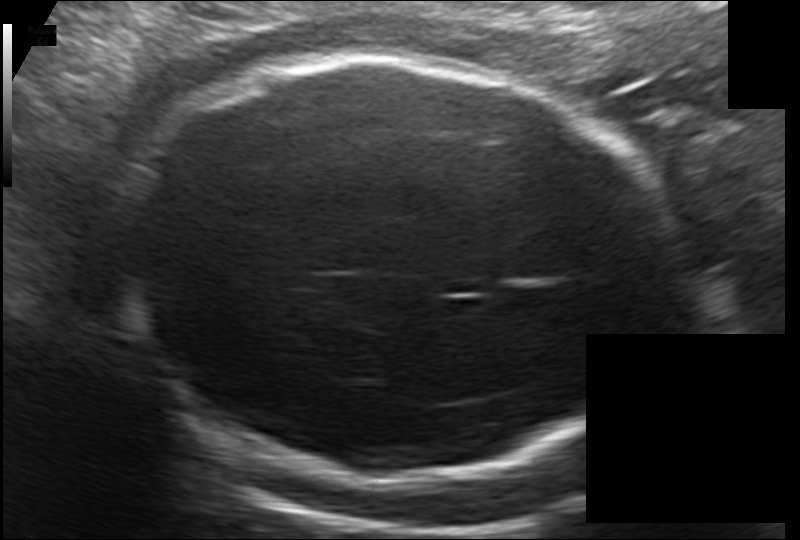
In this fetal head ultrasound, give bounding boxes for the head outline, cavum septum pellucidum (CSP), and lateral ventricle (LV), where visible. Image width: 138.0 mm.

Head: [116,55,672,480]